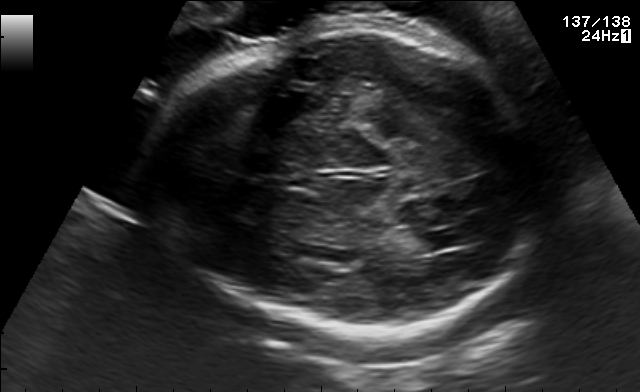
In this fetal brain, trans-thalamic plane, give the bounding box of the fetal head.

[151,24,539,342]